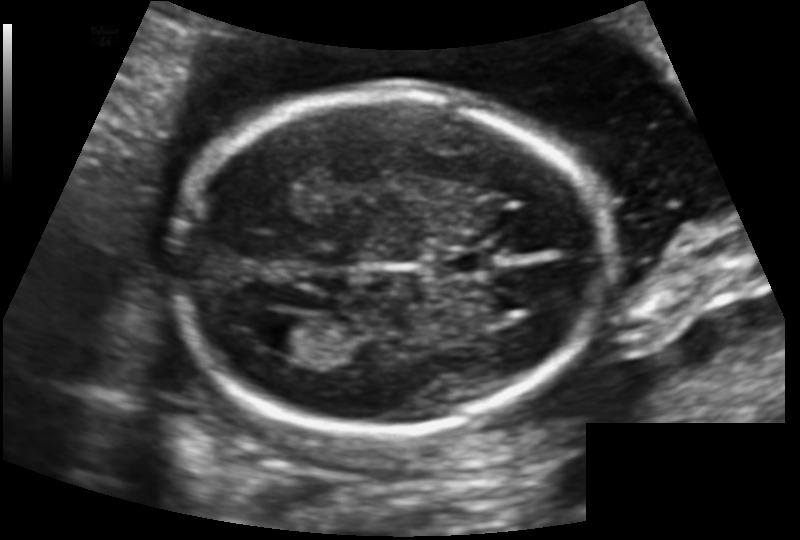
In this fetal head ultrasound, give the bounding box of the fetal head. Image width: 103.5 mm.

[176,92,604,433]